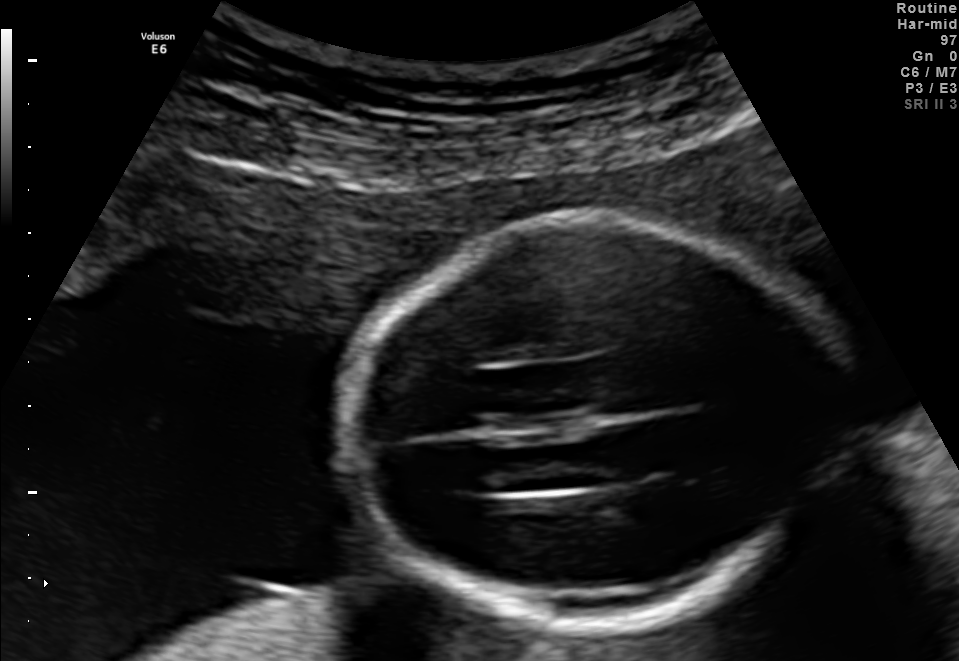
In this fetal brain, trans-thalamic plane, give bounding boxes for the head outline, cavum septum pellucidum (CSP), and lateral ventricle (LV), where visible.

Head: [340,215,845,624]